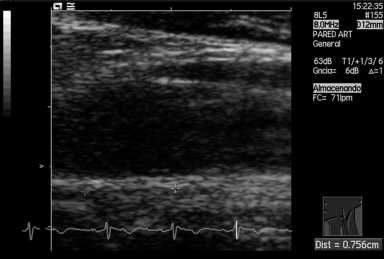
Classify this ultrasound image as one of these — fetal abdomen, fetal brain, fetal femur, fetal thorax, maternal cervix, or other. If it's fetal brain and one of the three standard brain planes (trans-thalamic, trans-cerebellum, trans-ventricular), name which.

Other